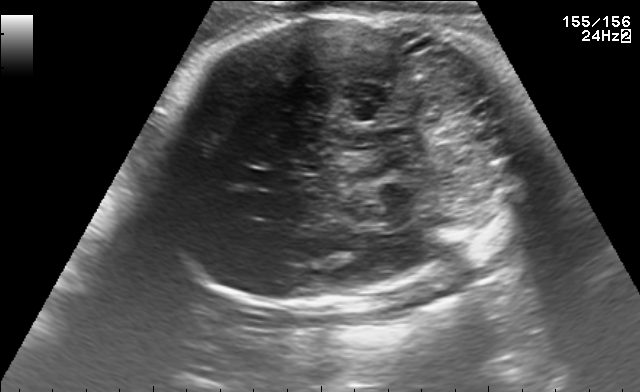
Identify the standard plane in this ultrasound image: fetal abdomen, fetal brain, fetal femur, fetal thorax, maternal cervix, or other. If it's fetal brain and one of the three standard brain planes (trans-thalamic, trans-cerebellum, trans-ventricular), name which.

Fetal brain (trans-cerebellum plane)